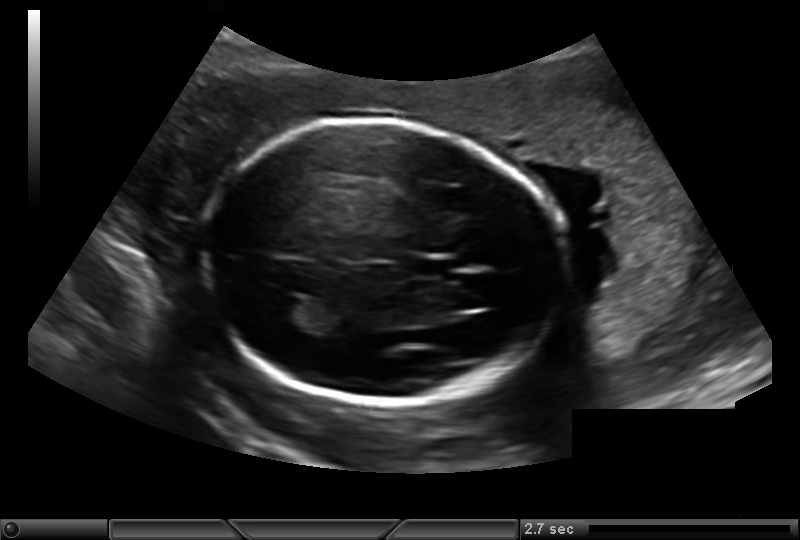
Estimate the fetal head circumference from this 2D ultrasound.

Head circumference: 202.7 mm (image width 154.2 mm).